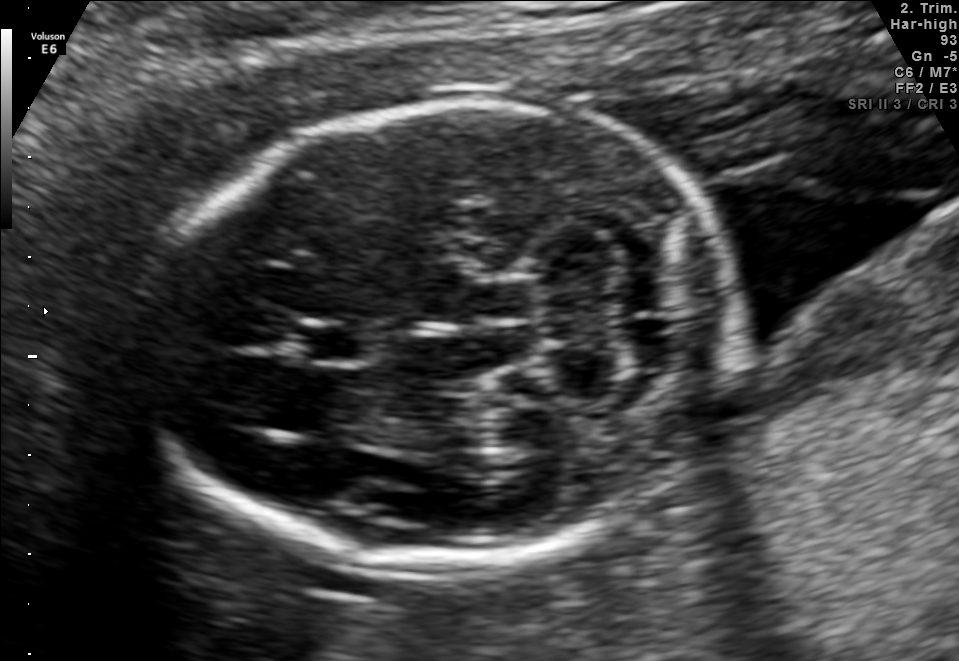
Fetal brain, trans-cerebellum plane. Locate the fetal head and, if visible, the cavum septum pellucidum (CSP) and lateral ventricle (LV). Give bounding boxes as [x1,y1,x2,y2].

Head: [152,103,733,564]
CSP: [299,319,376,364]